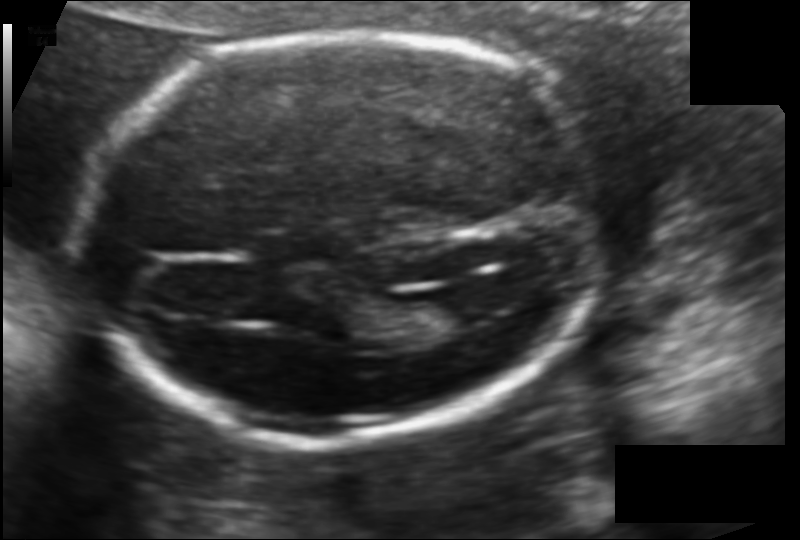
What is the fetal head circumference? Image width is 94.7 mm.

180.8 mm